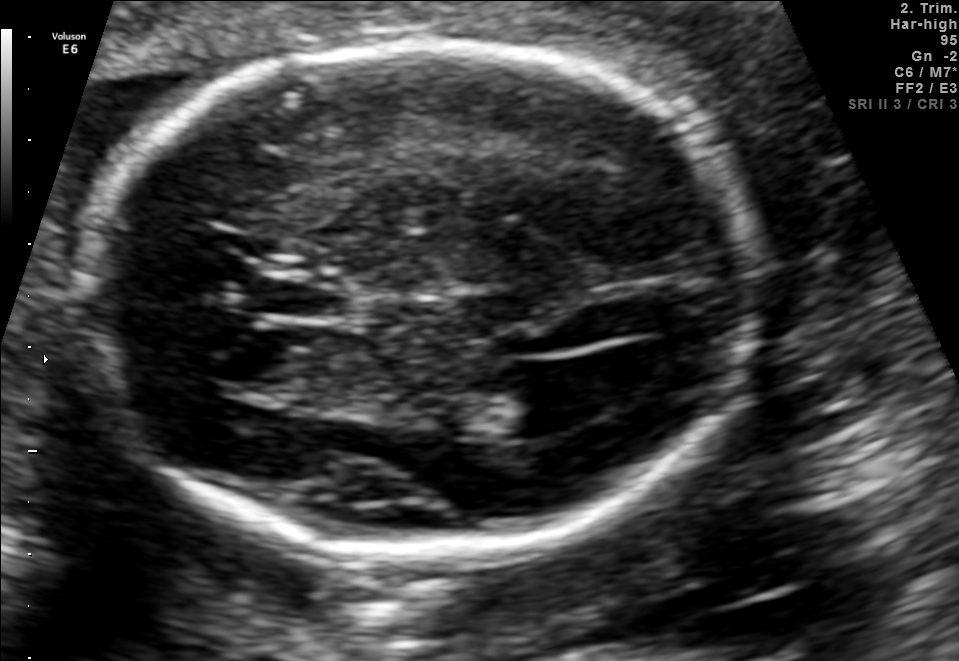
In this fetal brain, trans-ventricular plane, give the bounding box of the cavum septum pellucidum.

[248,265,356,326]